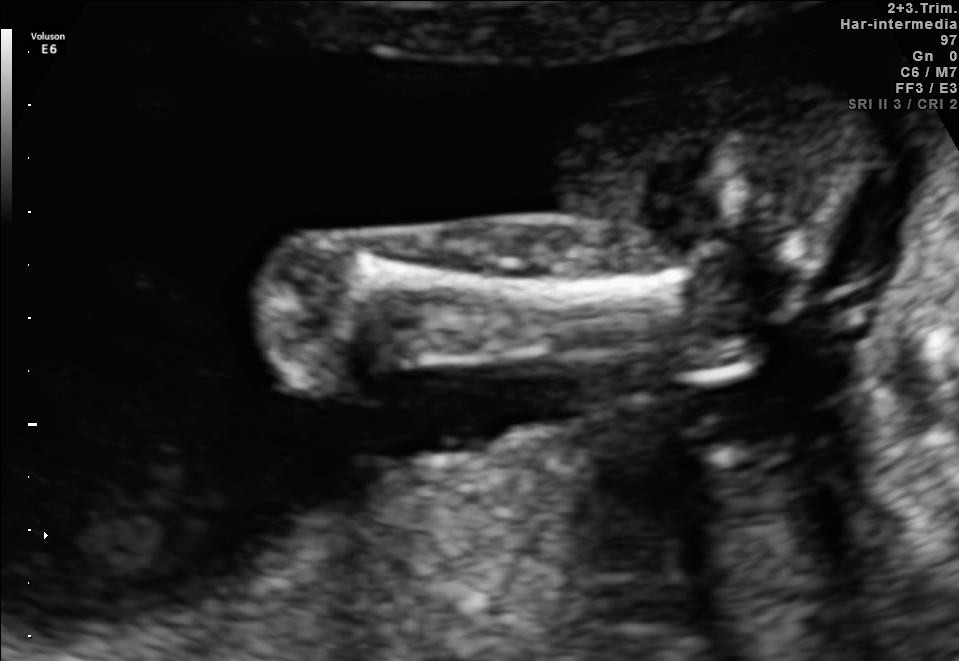
Identify the standard plane in this ultrasound image: fetal abdomen, fetal brain, fetal femur, fetal thorax, maternal cervix, or other. If it's fetal brain and one of the three standard brain planes (trans-thalamic, trans-cerebellum, trans-ventricular), name which.

Fetal femur